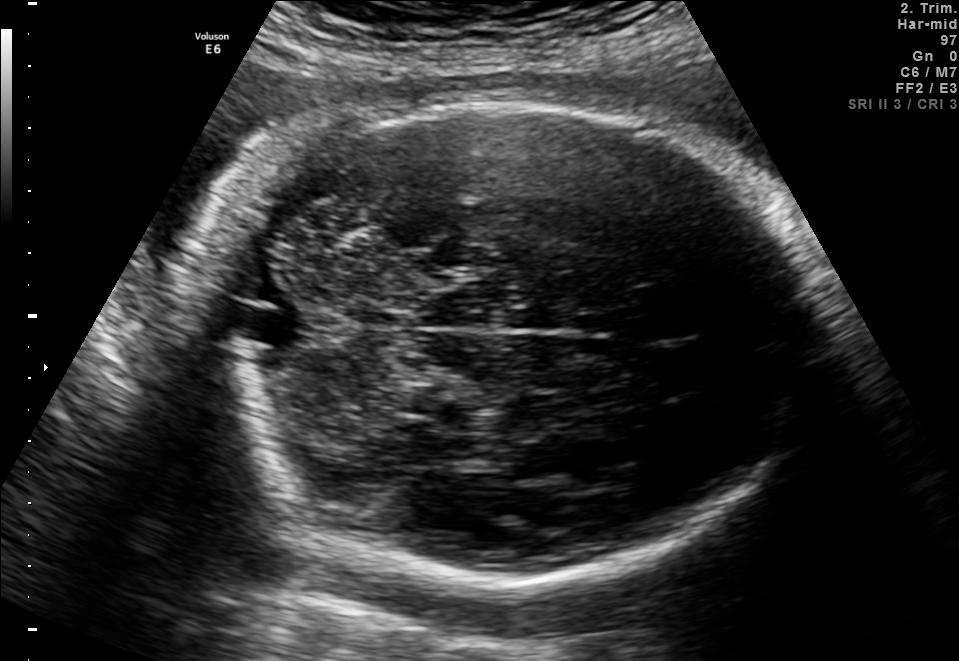
This is a 2D ultrasound frame. Does it show fetal abdomen, fetal brain, fetal femur, fetal thorax, maternal cervix, or other? If it's fetal brain and one of the three standard brain planes (trans-thalamic, trans-cerebellum, trans-ventricular), name which.

Fetal brain (trans-cerebellum plane)